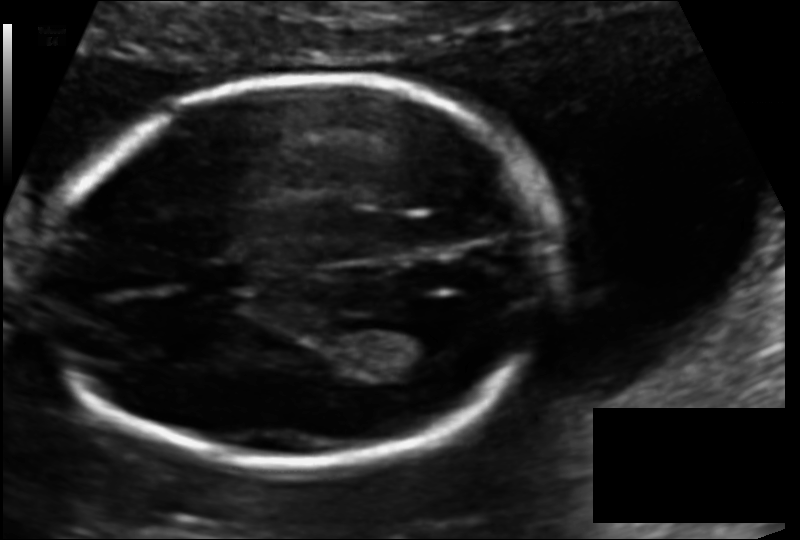
Fetal head ultrasound. Image width: 90.5 mm. Where is the lateral ventricle?

Lateral ventricle bounding box: [355,310,450,374]